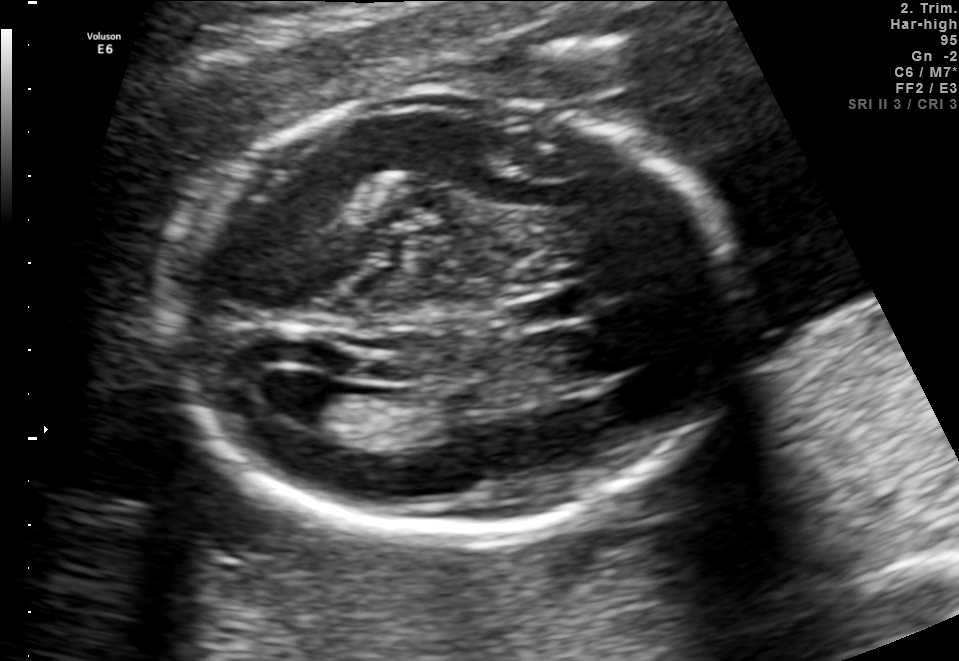
Fetal brain, trans-ventricular plane. Locate the fetal head.

Head: [156,85,757,546]